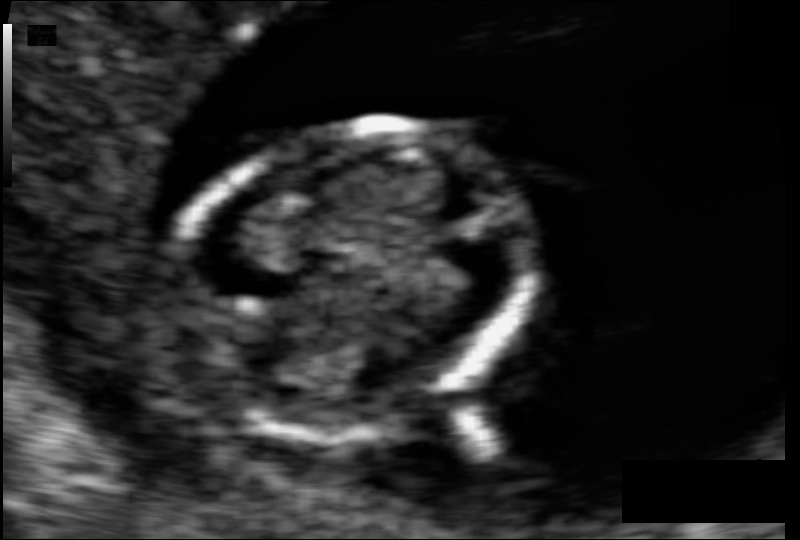
In this fetal head ultrasound, give the bounding box of the fetal head. Image width: 54.9 mm.

[177,121,536,440]